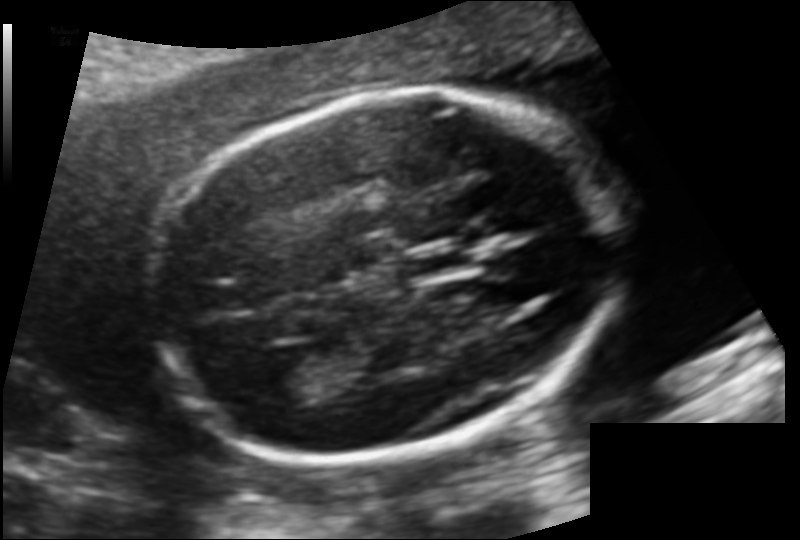
Measure the fetal head circumference shown in this ultrasound image. Image width: 96.3 mm.

Head circumference: 163.3 mm.